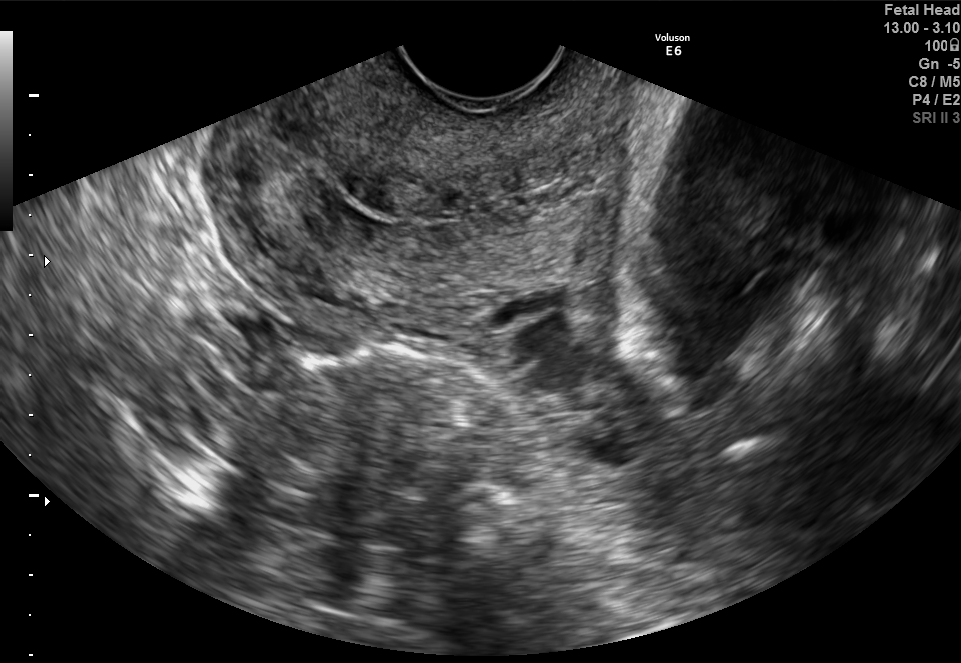
Classify this ultrasound image as one of these — fetal abdomen, fetal brain, fetal femur, fetal thorax, maternal cervix, or other. If it's fetal brain and one of the three standard brain planes (trans-thalamic, trans-cerebellum, trans-ventricular), name which.

Maternal cervix